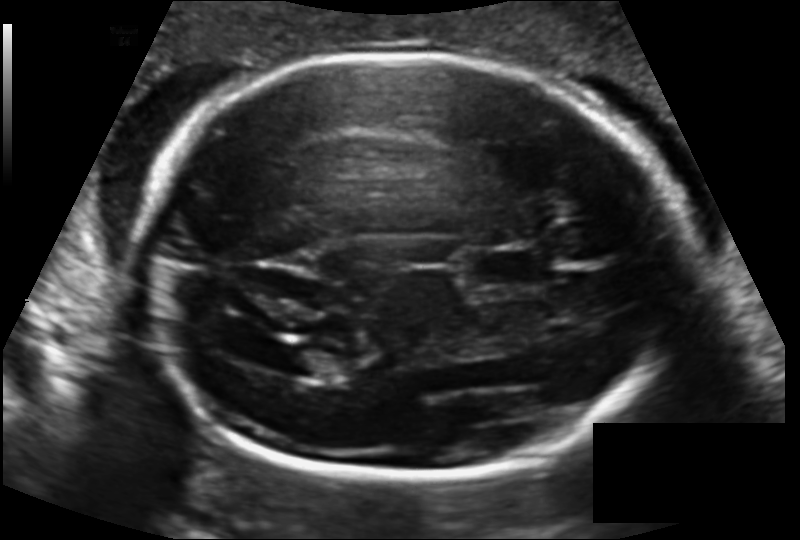
In this fetal head ultrasound, give the bounding box of the lateral ventricle. Image width: 112.0 mm.

[280,343,341,380]